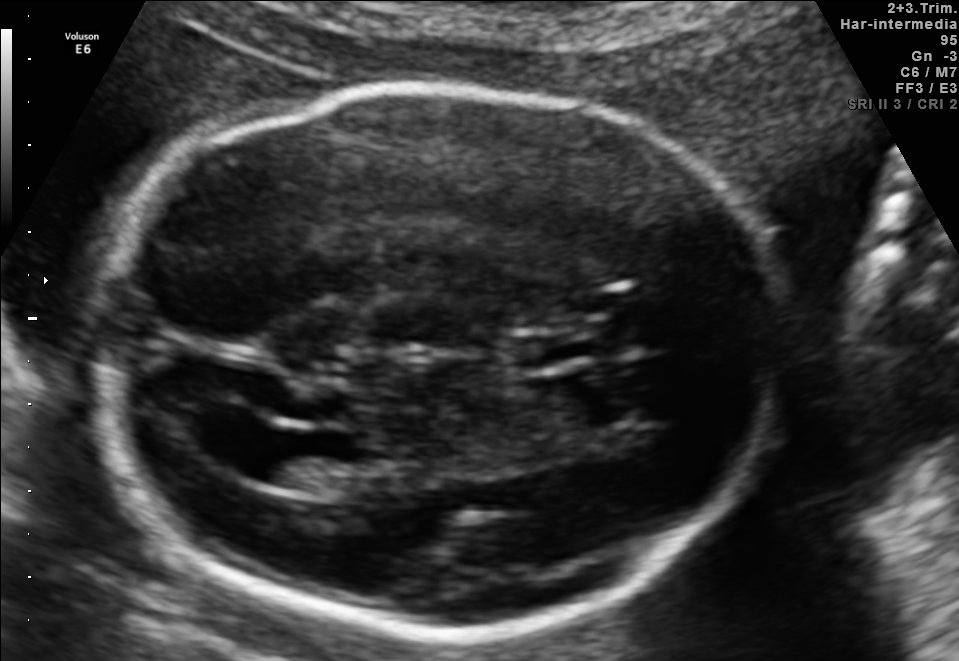
Fetal brain, trans-ventricular plane. Where is the lateral ventricle?

Lateral ventricle bounding box: [198,405,307,491]